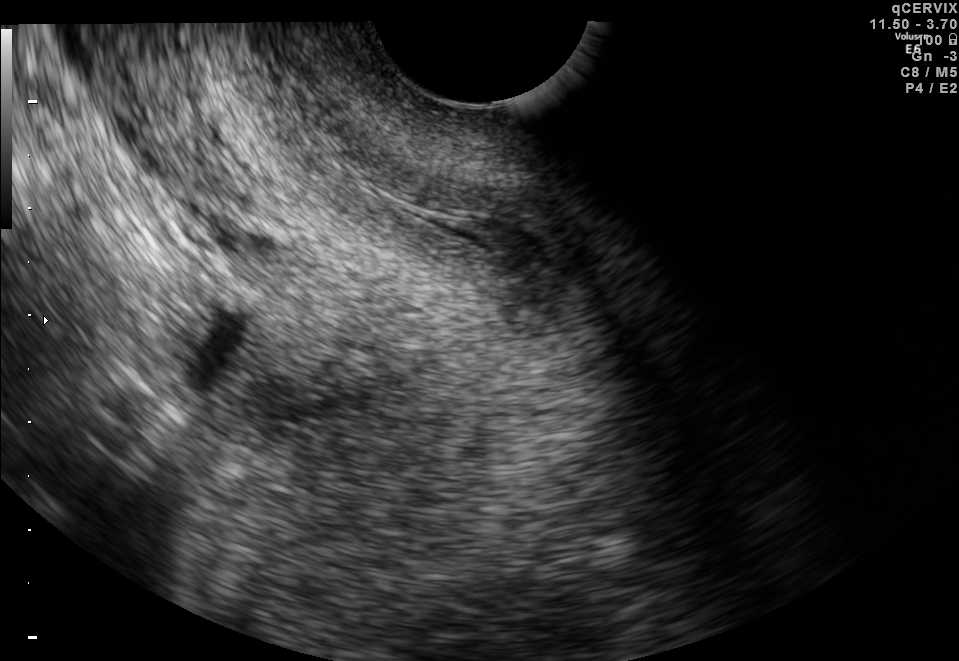
Identify the standard plane in this ultrasound image: fetal abdomen, fetal brain, fetal femur, fetal thorax, maternal cervix, or other. If it's fetal brain and one of the three standard brain planes (trans-thalamic, trans-cerebellum, trans-ventricular), name which.

Maternal cervix